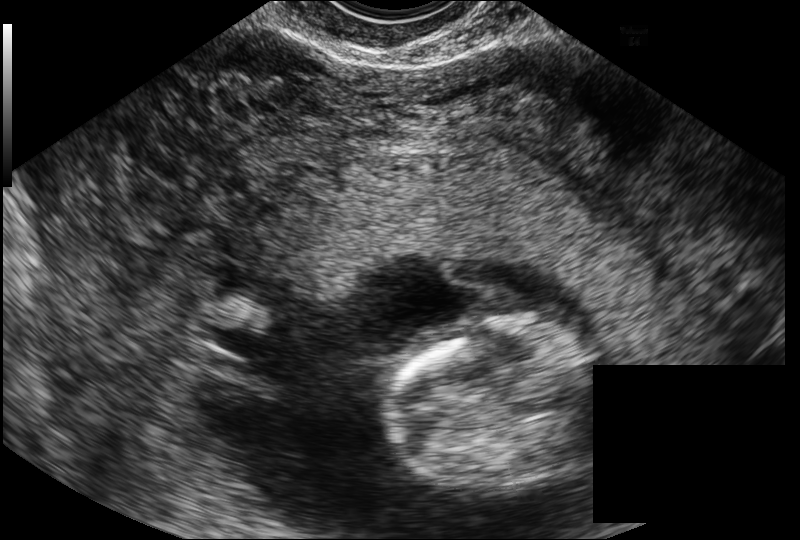
In this fetal head ultrasound, give the bounding box of the fetal head. Image width: 90.9 mm.

[384,319,593,489]